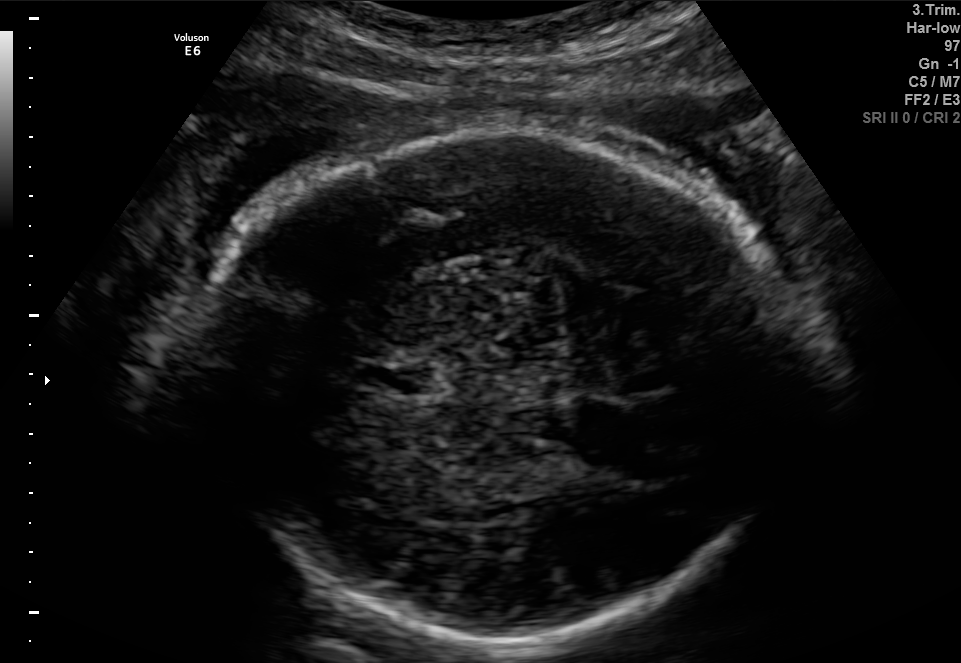
In this fetal brain, trans-thalamic plane, give the bounding box of the fetal head.

[188,130,809,643]